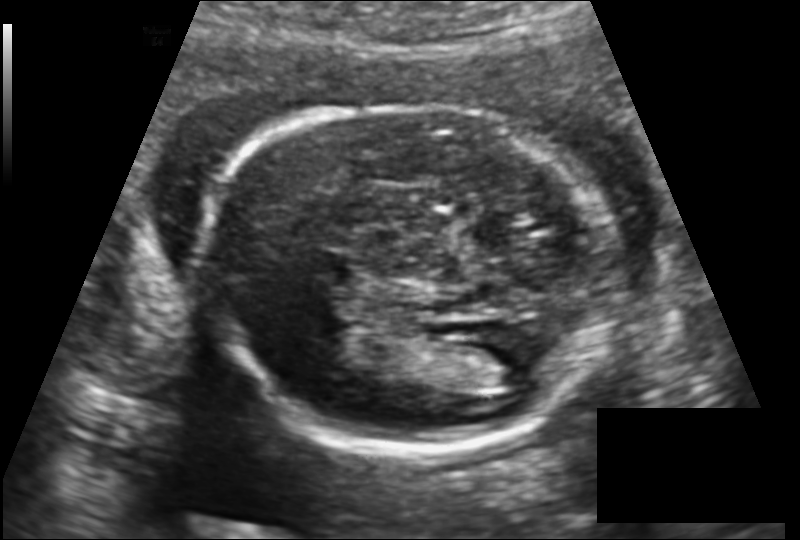
From this fetal ultrasound, estimate the head circumference (image width 111.5 mm).

Head circumference: 171.1 mm.